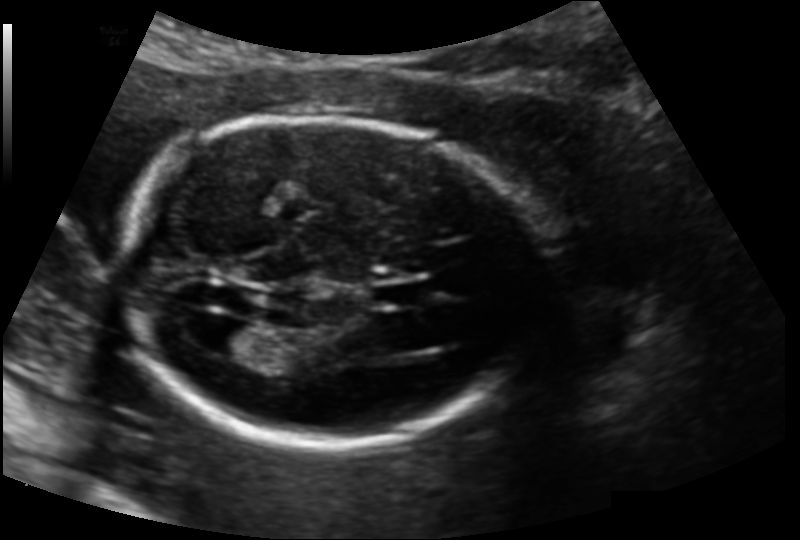
Estimate the fetal head circumference from this 2D ultrasound.

Head circumference: 177.8 mm (image width 111.6 mm).